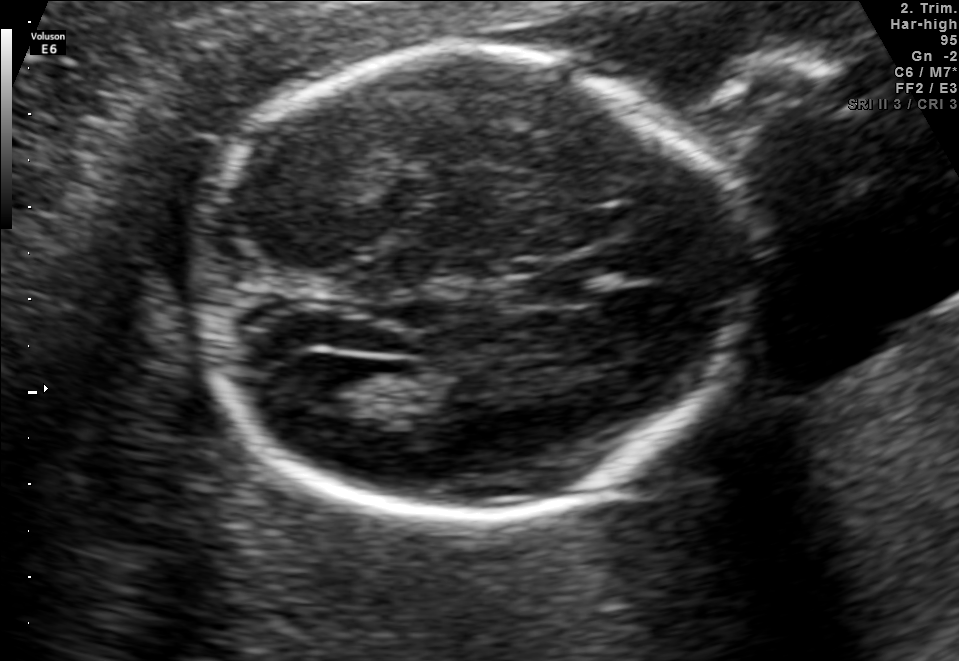
Fetal brain, trans-ventricular plane. Locate the fetal head.

Head: [187,38,762,527]